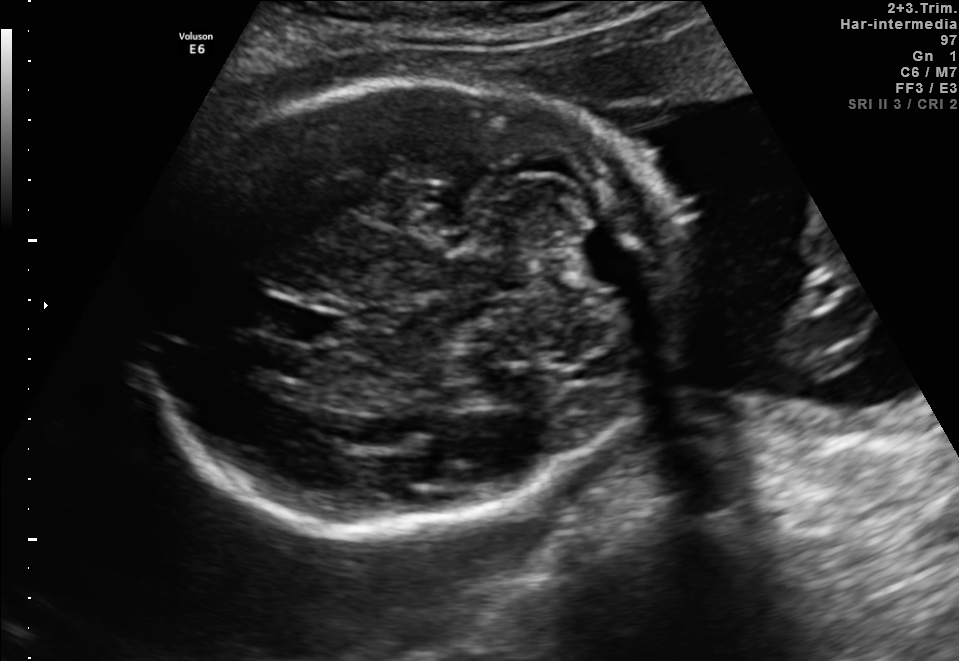
In this fetal brain, trans-cerebellum plane, give bounding boxes for the head outline, cavum septum pellucidum (CSP), and lateral ventricle (LV), where visible.

Head: [139,84,684,529]
CSP: [250,291,333,351]